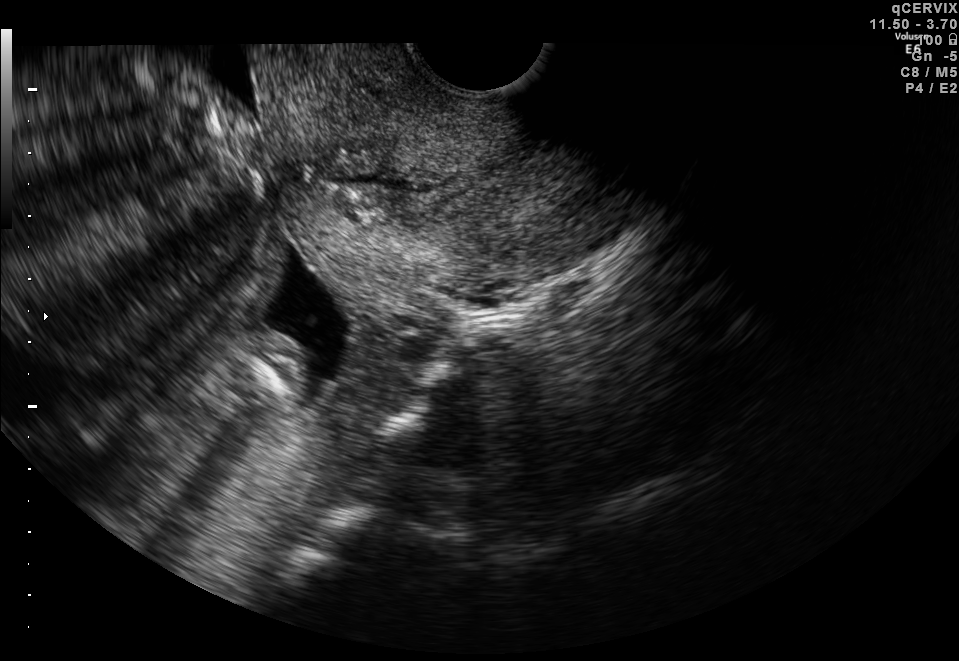
Classify this ultrasound image as one of these — fetal abdomen, fetal brain, fetal femur, fetal thorax, maternal cervix, or other. If it's fetal brain and one of the three standard brain planes (trans-thalamic, trans-cerebellum, trans-ventricular), name which.

Maternal cervix